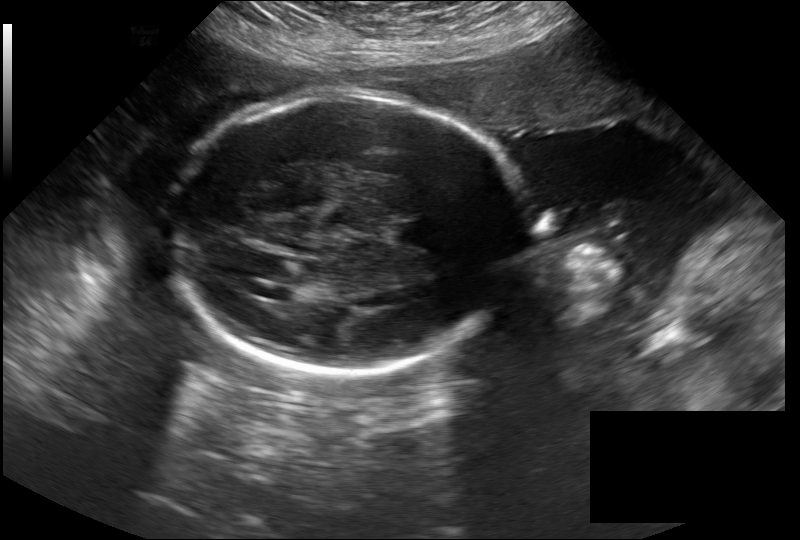
Fetal head ultrasound. Image width: 223.0 mm. Locate the fetal head and, if visible, the cavum septum pellucidum (CSP) and lateral ventricle (LV). Give bounding boxes as [x1,y1,x2,y2].

Head: [167,92,523,374]